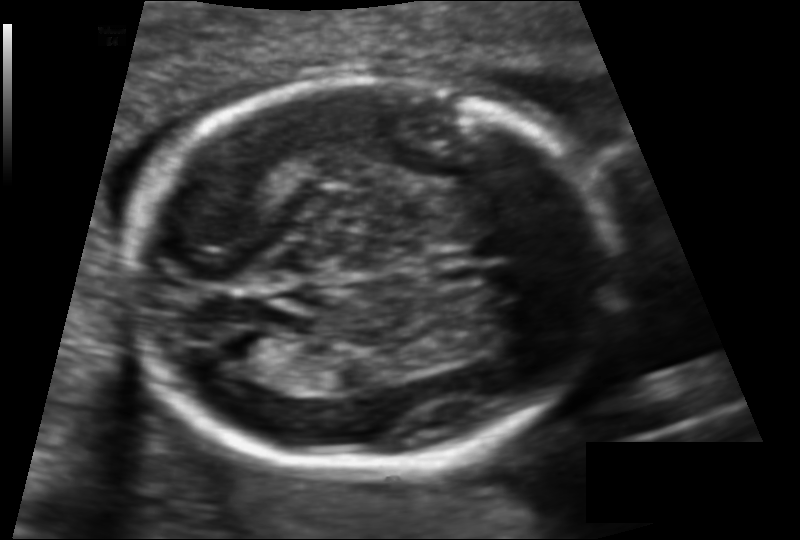
In this fetal head ultrasound, give the bounding box of the fetal head. Image width: 94.9 mm.

[123,75,615,465]